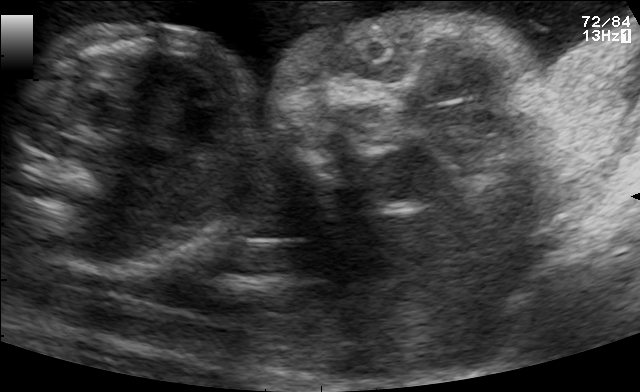
This is a 2D ultrasound frame. Does it show fetal abdomen, fetal brain, fetal femur, fetal thorax, maternal cervix, or other? If it's fetal brain and one of the three standard brain planes (trans-thalamic, trans-cerebellum, trans-ventricular), name which.

Other